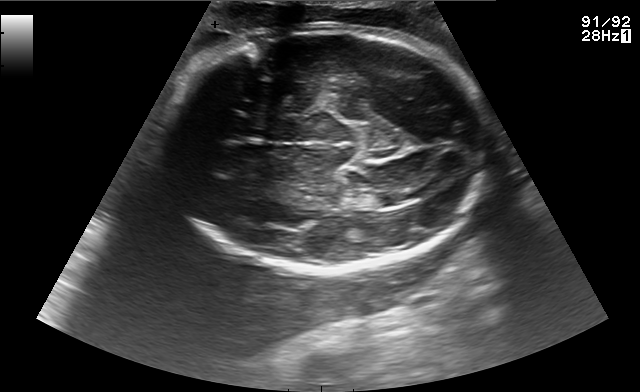
Fetal brain, trans-thalamic plane. Give [x1,y1,x2,y2] bounding boxes for each visible structure among: fetal head, CSP, LV.

Head: [160,25,493,273]
Lateral ventricle: [371,184,421,212]